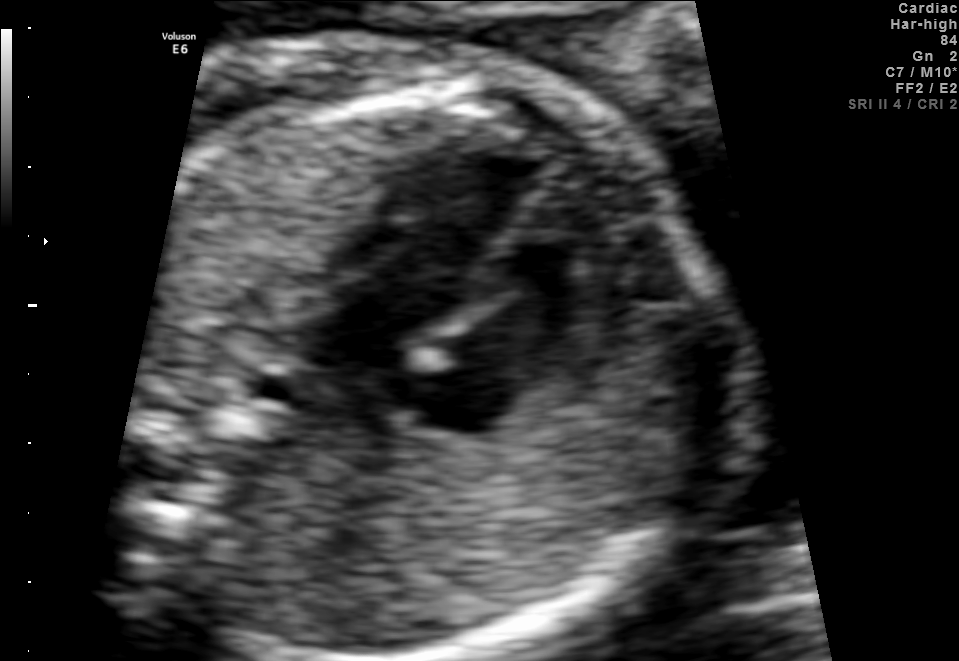
Identify the standard plane in this ultrasound image: fetal abdomen, fetal brain, fetal femur, fetal thorax, maternal cervix, or other. If it's fetal brain and one of the three standard brain planes (trans-thalamic, trans-cerebellum, trans-ventricular), name which.

Fetal thorax